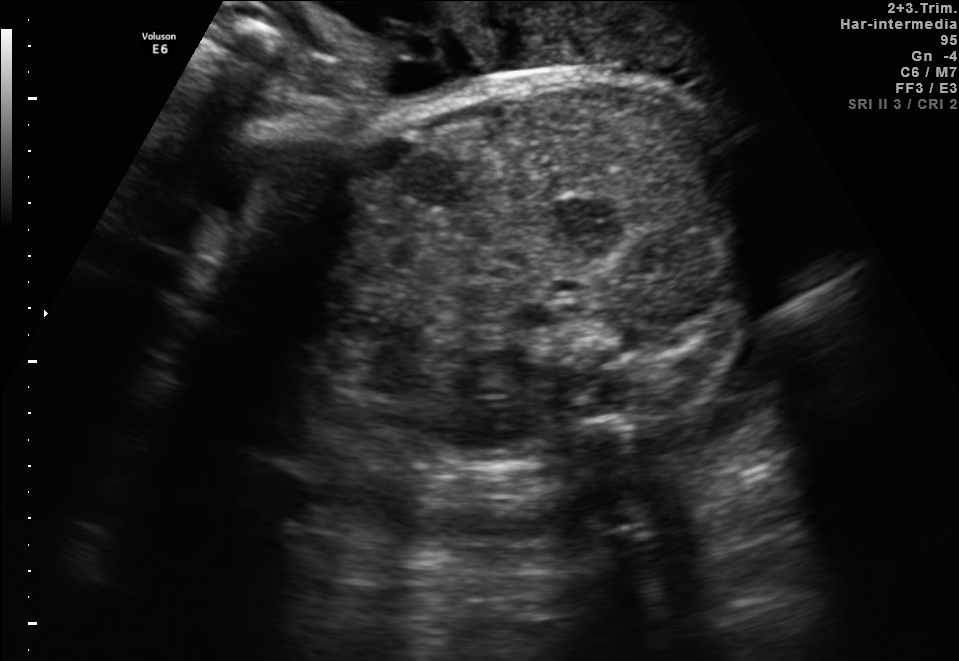
Identify the standard plane in this ultrasound image: fetal abdomen, fetal brain, fetal femur, fetal thorax, maternal cervix, or other. If it's fetal brain and one of the three standard brain planes (trans-thalamic, trans-cerebellum, trans-ventricular), name which.

Other